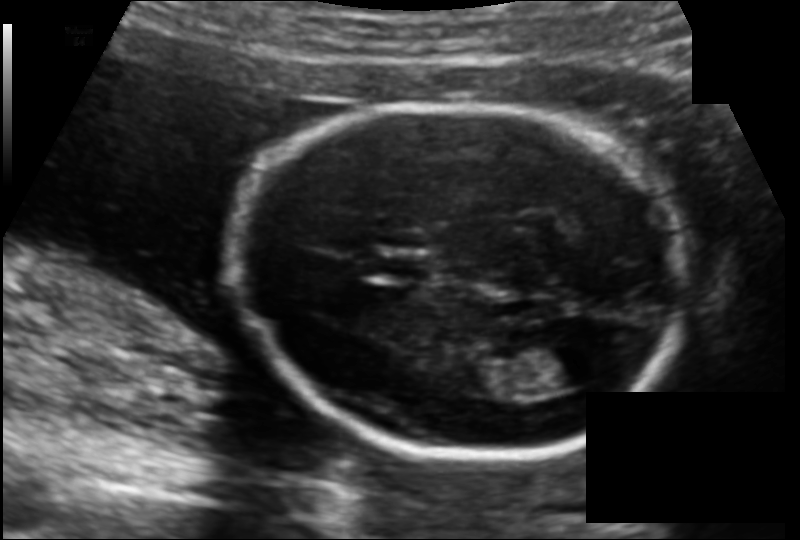
What is the fetal head circumference? Image width is 100.4 mm.

165.0 mm